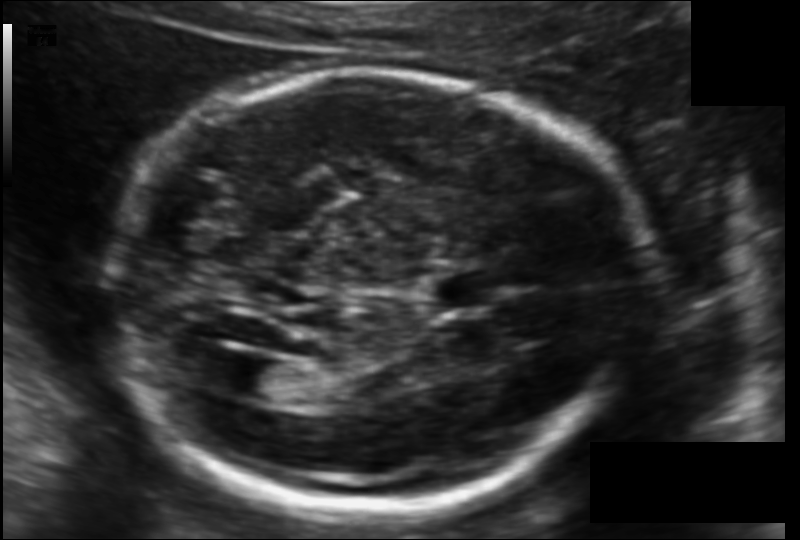
Fetal head ultrasound. Image width: 95.3 mm. Locate the fetal head.

Head: [104,69,634,510]